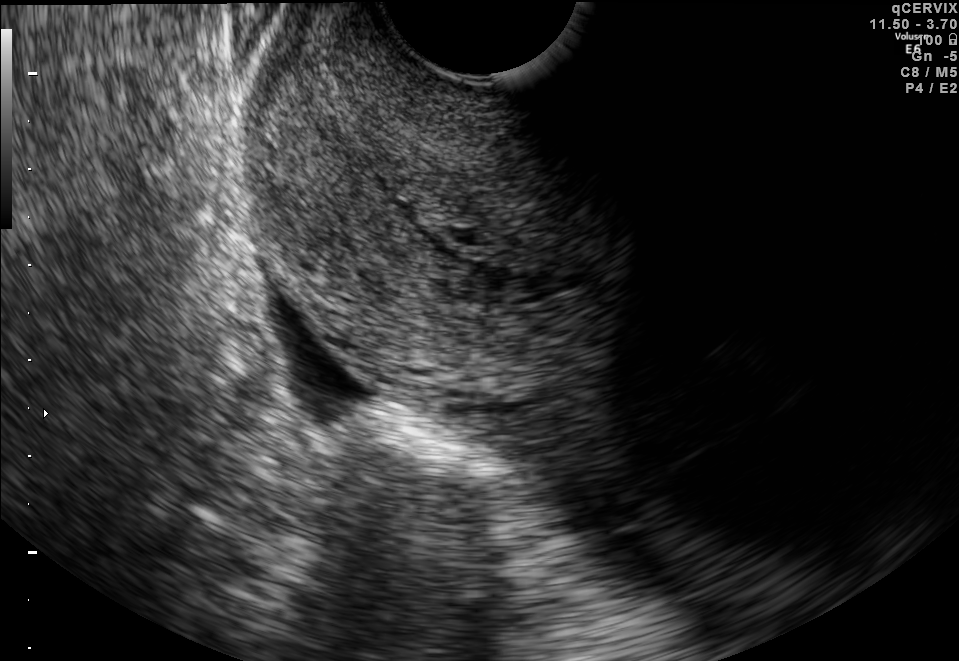
Classify this ultrasound image as one of these — fetal abdomen, fetal brain, fetal femur, fetal thorax, maternal cervix, or other. If it's fetal brain and one of the three standard brain planes (trans-thalamic, trans-cerebellum, trans-ventricular), name which.

Maternal cervix